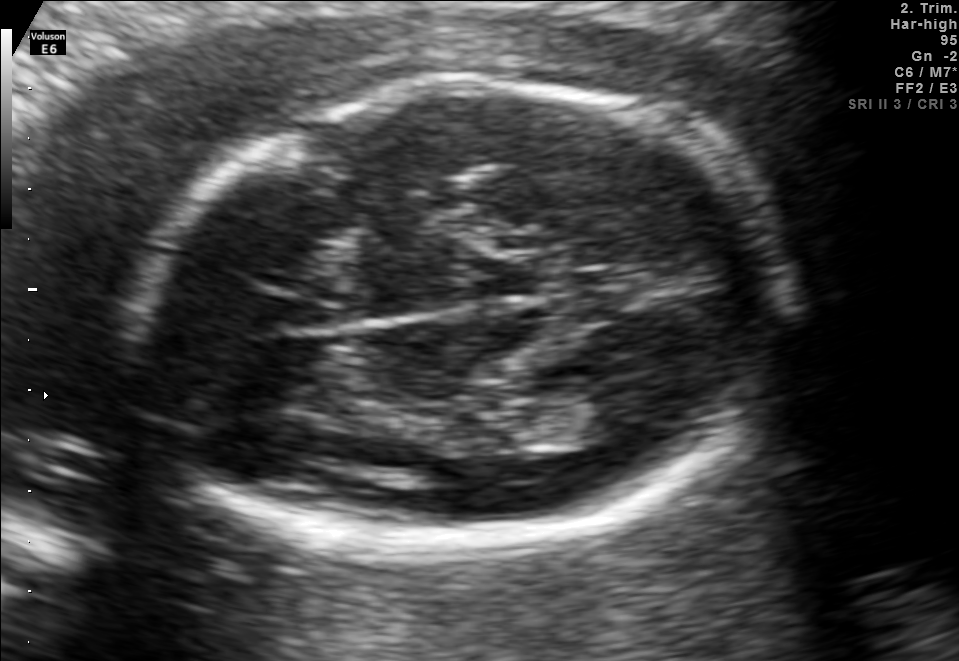
In this fetal brain, trans-thalamic plane, give the bounding box of the fetal head.

[133,81,790,548]